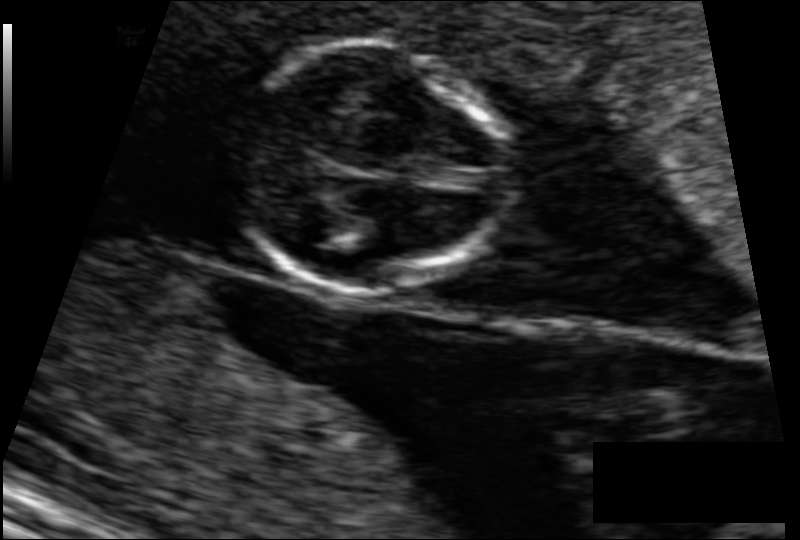
Fetal head ultrasound. Image width: 66.3 mm. Locate the fetal head.

Head: [232,42,510,292]